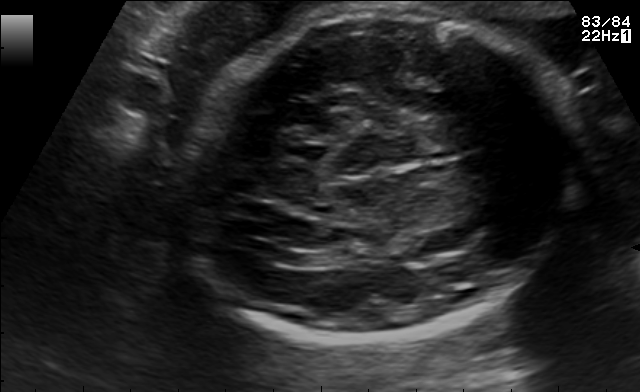
Fetal brain, trans-ventricular plane. Give [x1,y1,x2,y2] bounding boxes for each visible structure among: fetal head, CSP, LV.

Head: [176,7,578,345]